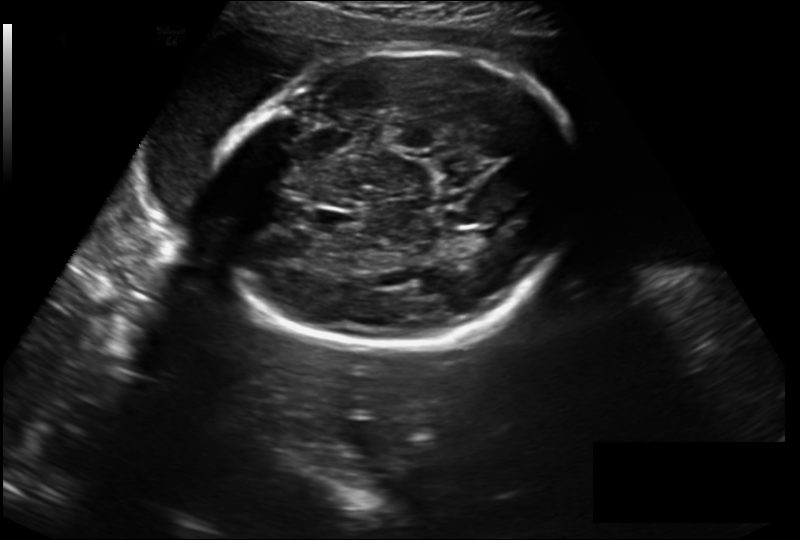
What is the fetal head circumference? Image width is 184.1 mm.

251.8 mm